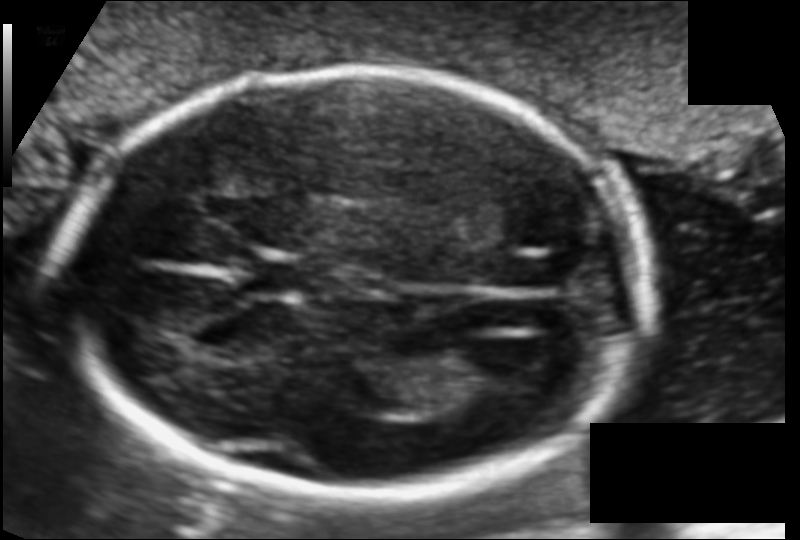
Measure the fetal head circumference shown in this ultrasound image. Image width: 87.9 mm.

Head circumference: 179.6 mm.